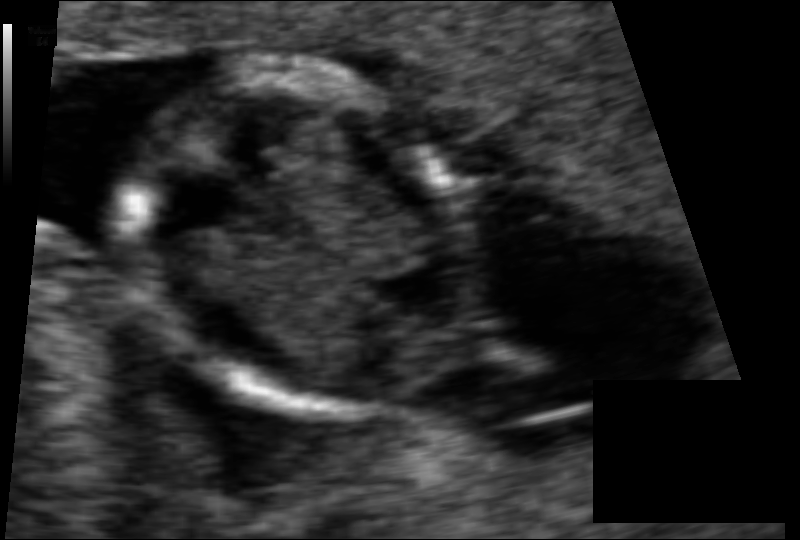
Measure the fetal head circumference shown in this ultrasound image. Image width: 52.2 mm.

Head circumference: 74.7 mm.